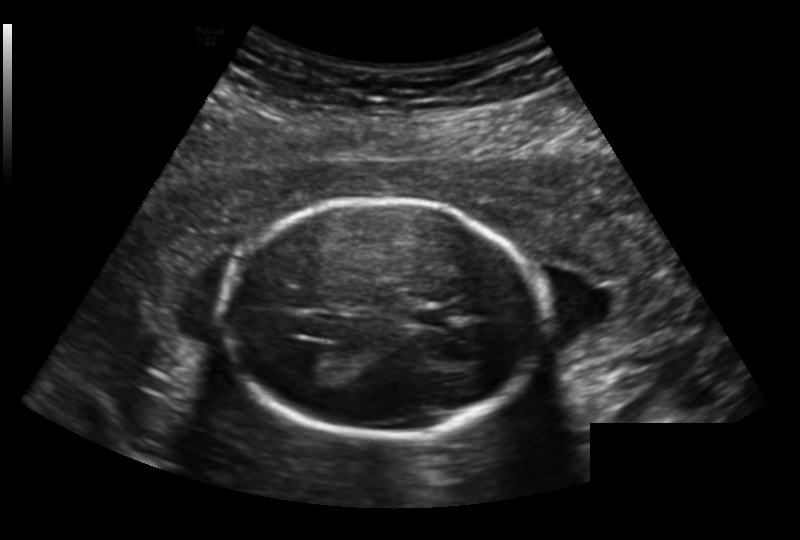
Fetal head ultrasound. Image width: 152.4 mm. Locate the fetal head and, if visible, the cavum septum pellucidum (CSP) and lateral ventricle (LV). Give bounding boxes as [x1,y1,x2,y2].

Head: [226,203,551,435]
CSP: [412,306,452,328]
Lateral ventricle: [290,350,342,383]